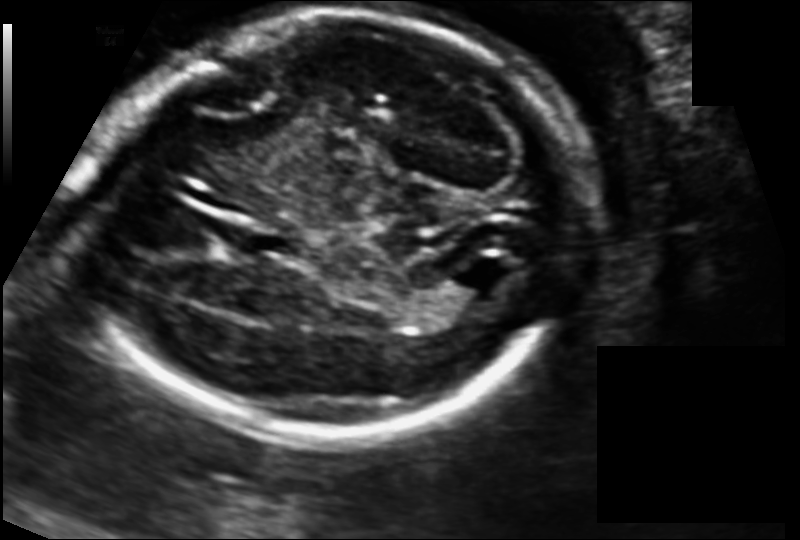
Measure the fetal head circumference shown in this ultrasound image. Image width: 100.4 mm.

Head circumference: 184.5 mm.